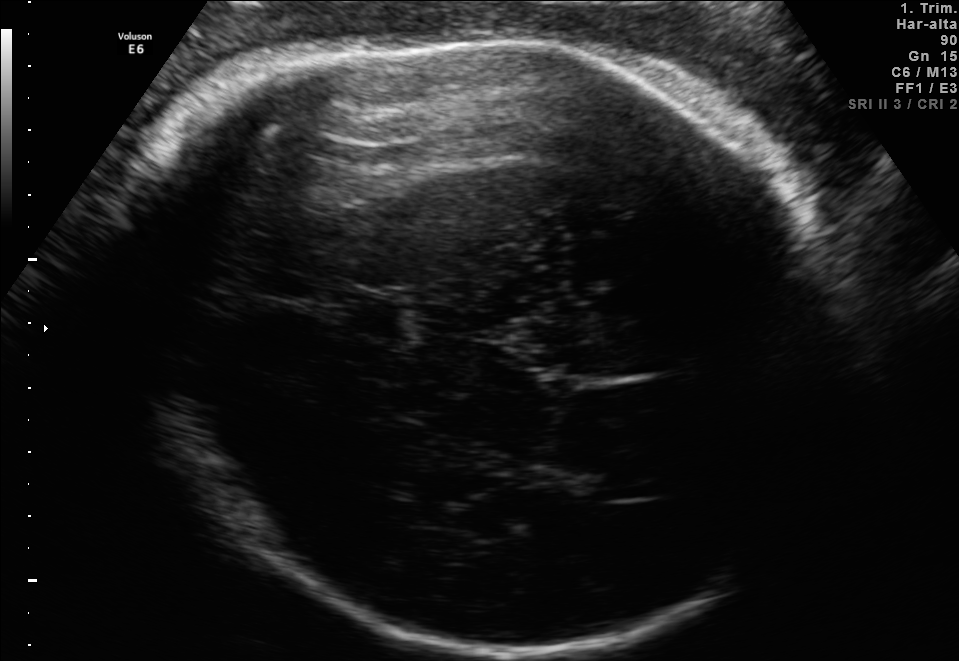
In this fetal brain, trans-thalamic plane, give the bounding box of the lateral ventricle.

[563,460,663,503]